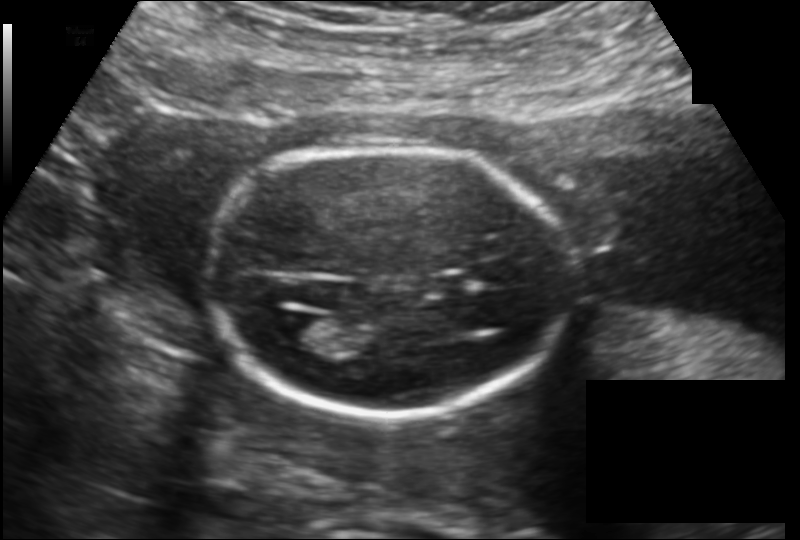
In this fetal head ultrasound, give the bounding box of the fetal head. Image width: 119.1 mm.

[206,149,571,416]